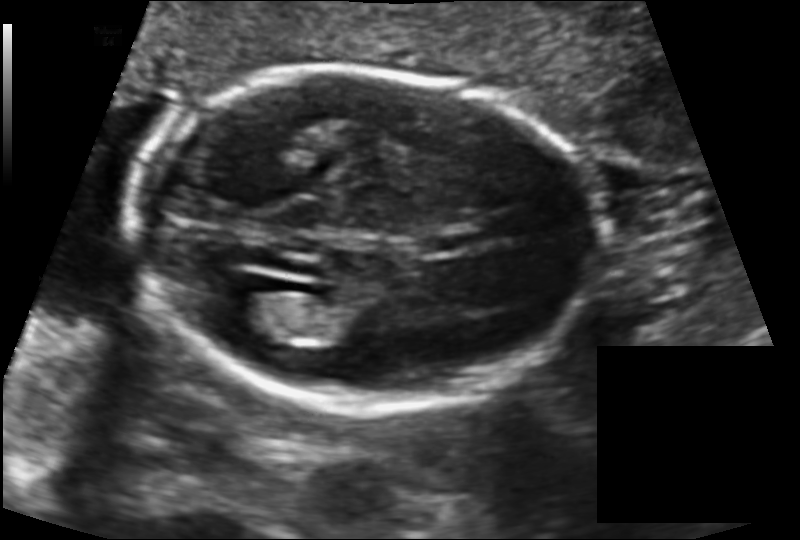
From this fetal ultrasound, estimate the head circumference (image width 105.0 mm).

Head circumference: 174.8 mm.